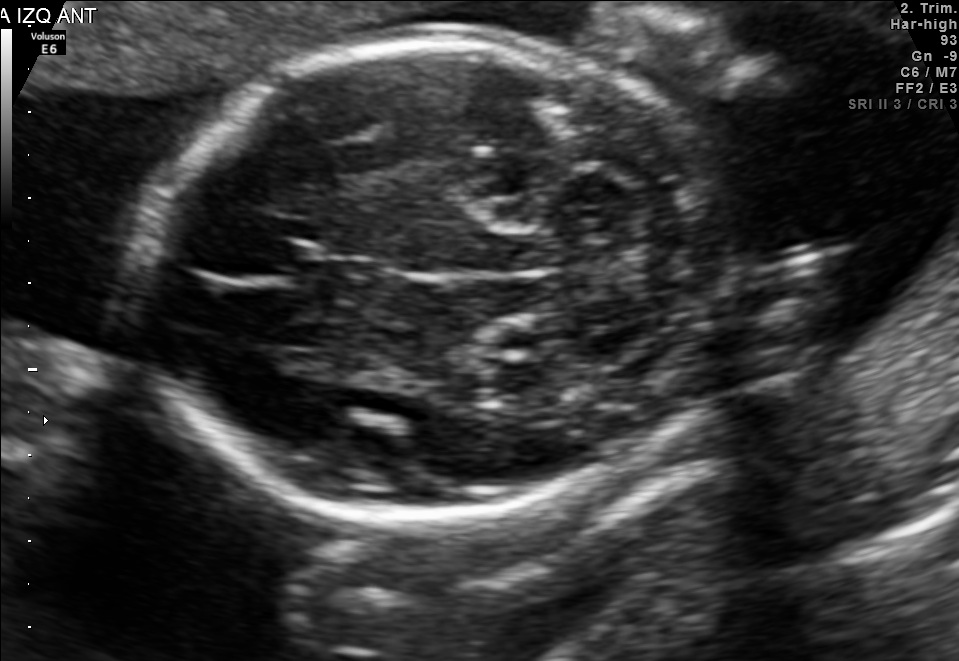
In this fetal brain, trans-cerebellum plane, give bounding boxes for the head outline, cavum septum pellucidum (CSP), and lateral ventricle (LV), where visible.

Head: [139,33,740,520]